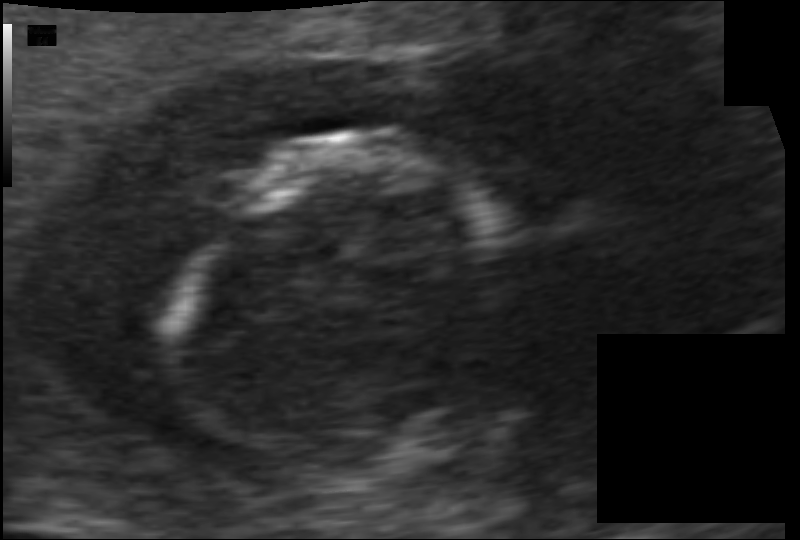
Measure the fetal head circumference shown in this ultrasound image. Image width: 55.9 mm.

Head circumference: 77.8 mm.